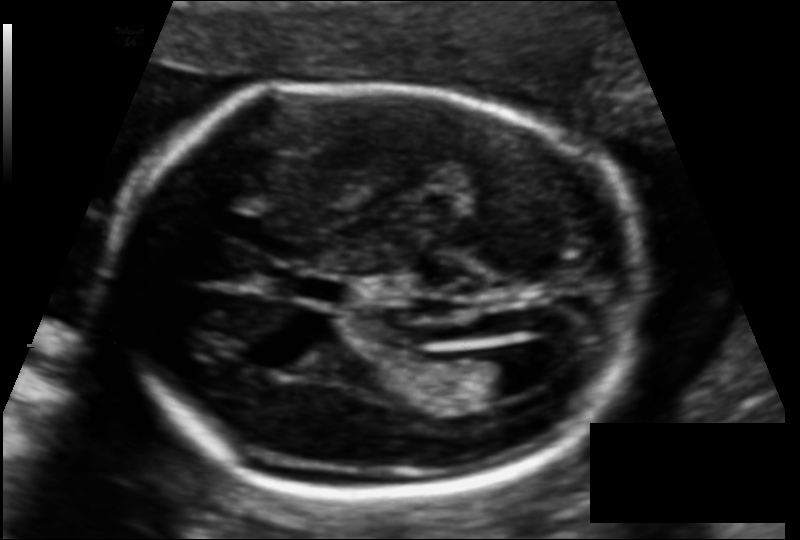
Fetal head ultrasound. Image width: 92.4 mm. Locate the fetal head.

Head: [105,87,647,493]